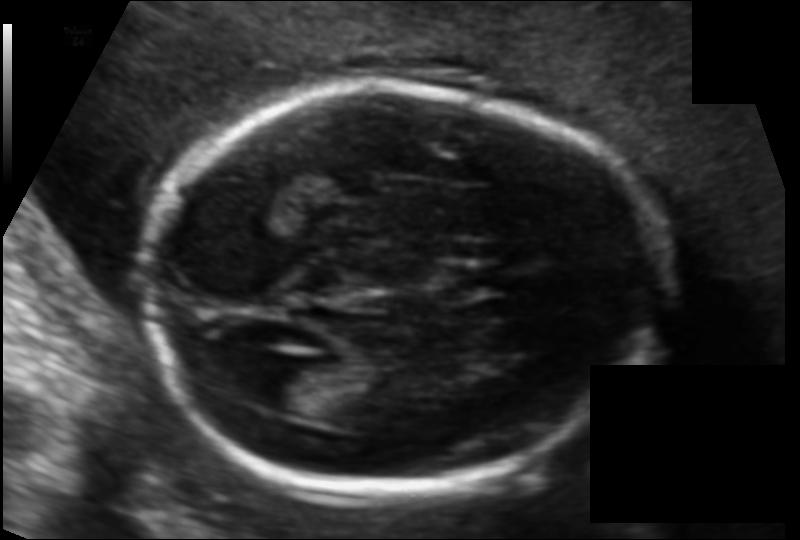
In this fetal head ultrasound, give bounding boxes for the head outline, cavum septum pellucidum (CSP), and lateral ventricle (LV), where visible. Image width: 88.8 mm.

Head: [143,83,660,494]
CSP: [445,260,513,299]
Lateral ventricle: [238,355,329,421]